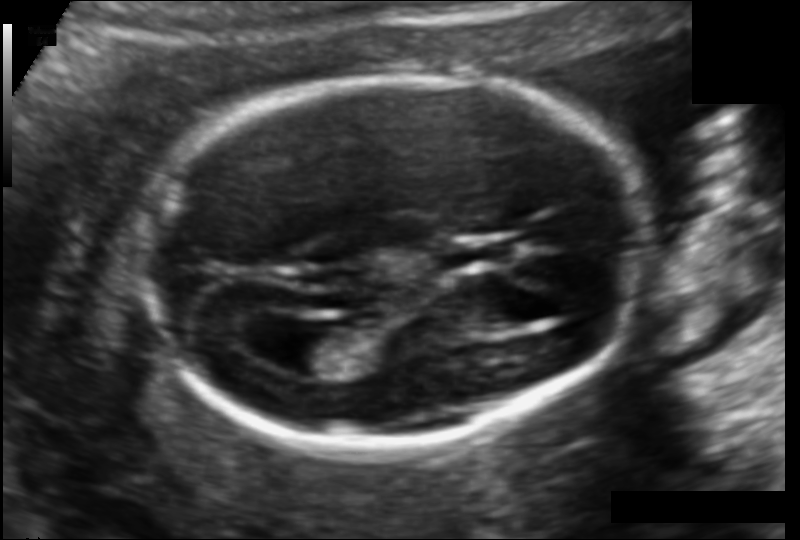
In this fetal head ultrasound, give the bounding box of the fetal head. Image width: 91.5 mm.

[135,75,647,445]